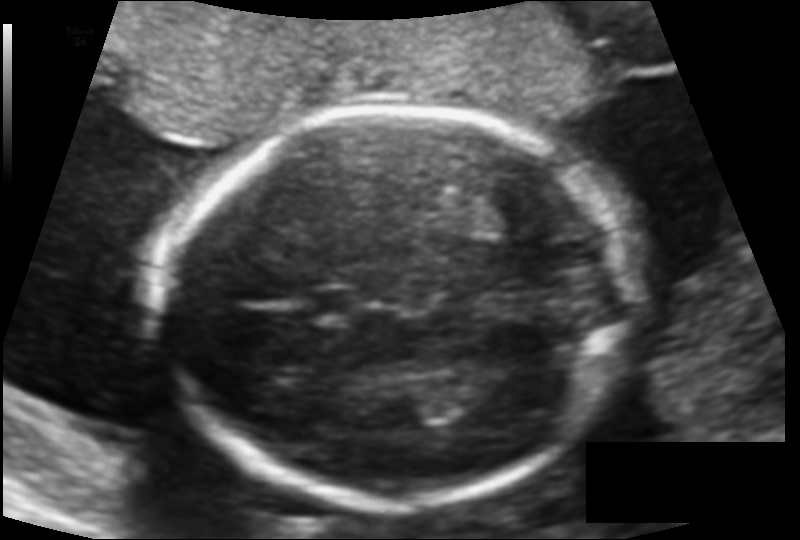
Fetal head ultrasound. Image width: 97.0 mm. Where is the cavum septum pellucidum?

CSP bounding box: [307,285,363,324]